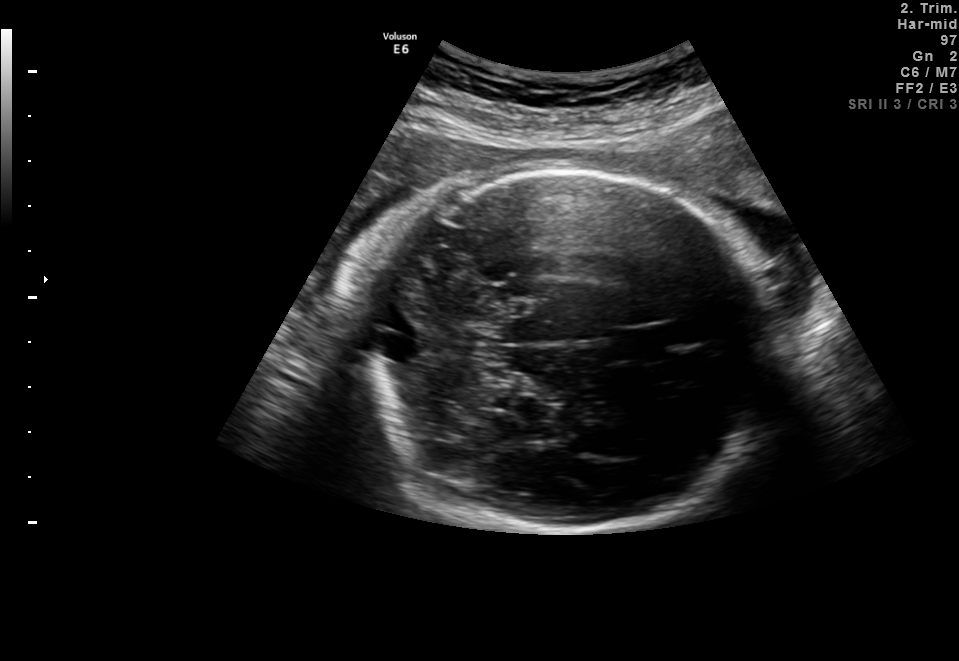
This is a 2D ultrasound frame. Does it show fetal abdomen, fetal brain, fetal femur, fetal thorax, maternal cervix, or other? If it's fetal brain and one of the three standard brain planes (trans-thalamic, trans-cerebellum, trans-ventricular), name which.

Fetal brain (trans-cerebellum plane)